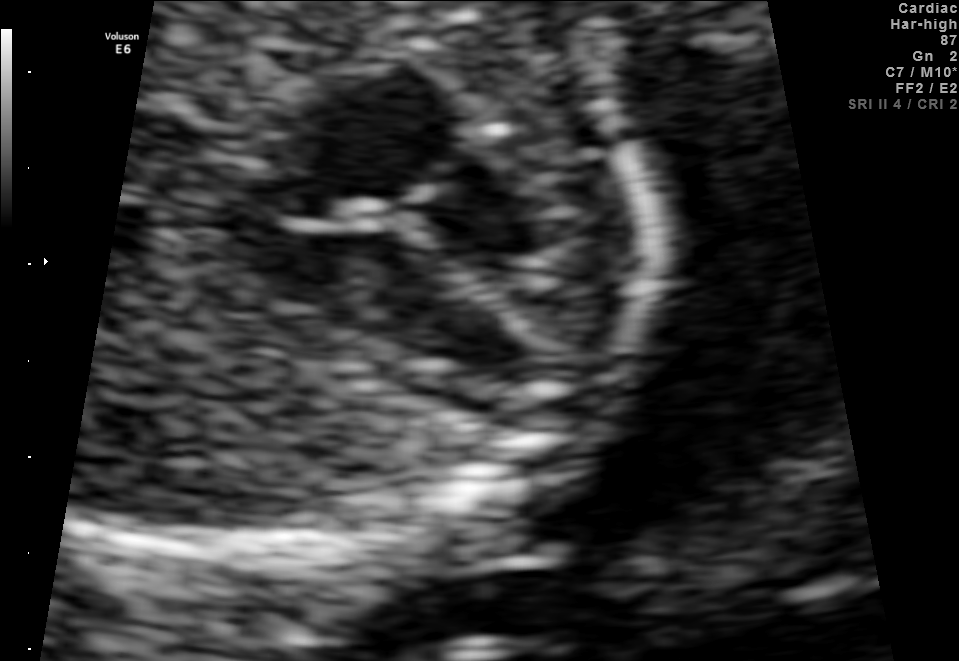
Which standard ultrasound plane is shown: fetal abdomen, fetal brain, fetal femur, fetal thorax, maternal cervix, or other? If it's fetal brain and one of the three standard brain planes (trans-thalamic, trans-cerebellum, trans-ventricular), name which.

Fetal thorax